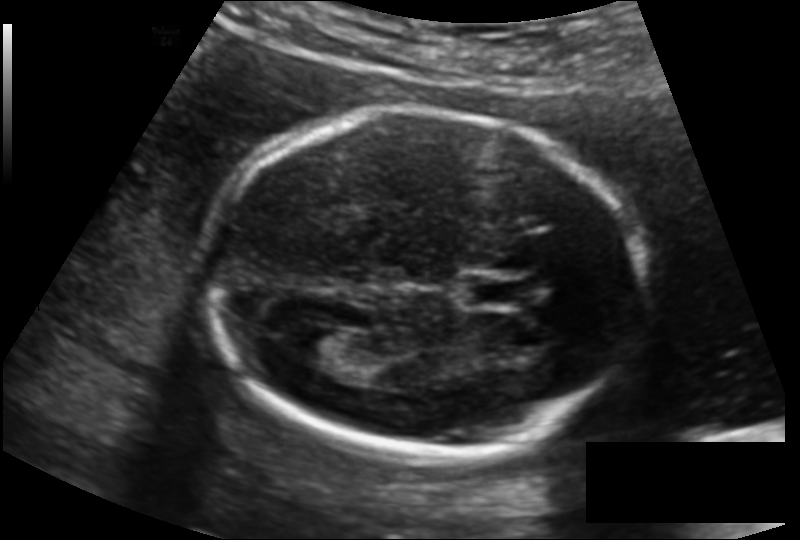
In this fetal head ultrasound, give bounding boxes for the head outline, cavum septum pellucidum (CSP), and lateral ventricle (LV), where visible. Image width: 107.6 mm.

Head: [198,112,639,454]
CSP: [467,278,533,307]
Lateral ventricle: [285,317,357,374]